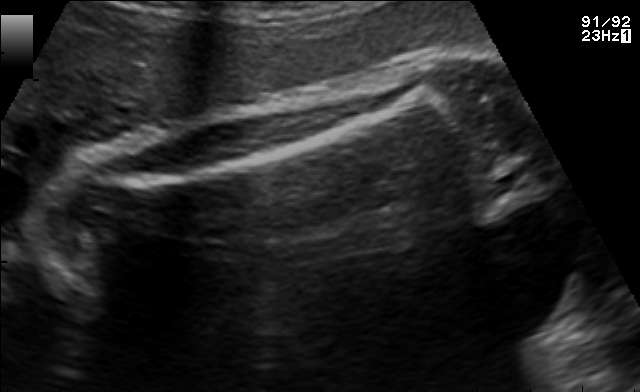
Identify the standard plane in this ultrasound image: fetal abdomen, fetal brain, fetal femur, fetal thorax, maternal cervix, or other. If it's fetal brain and one of the three standard brain planes (trans-thalamic, trans-cerebellum, trans-ventricular), name which.

Fetal femur